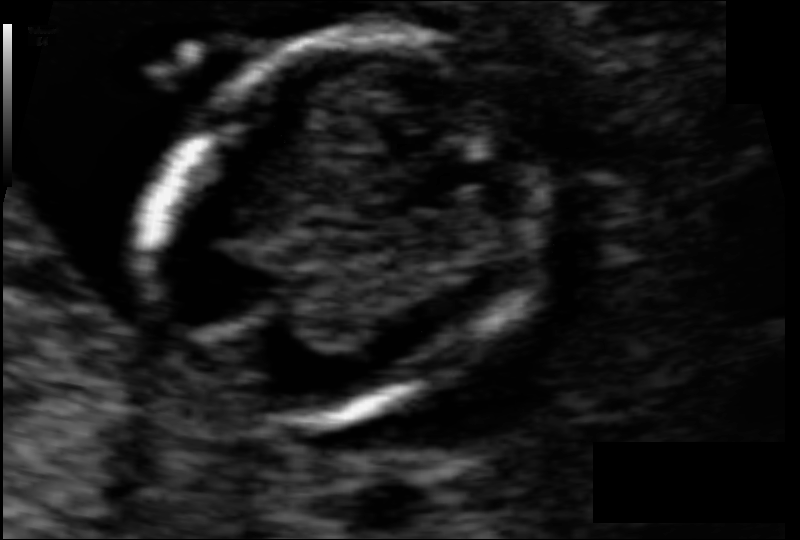
From this fetal ultrasound, estimate the head circumference (image width 48.5 mm).

Head circumference: 79.0 mm.